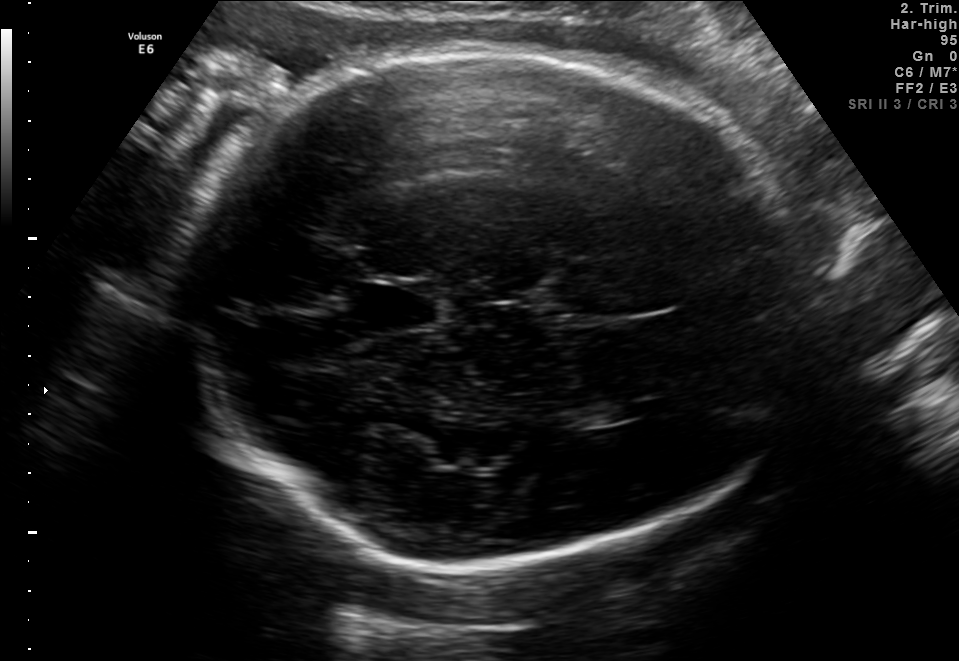
Fetal brain, trans-thalamic plane. Where is the cavum septum pellucidum?

CSP bounding box: [359,289,437,326]